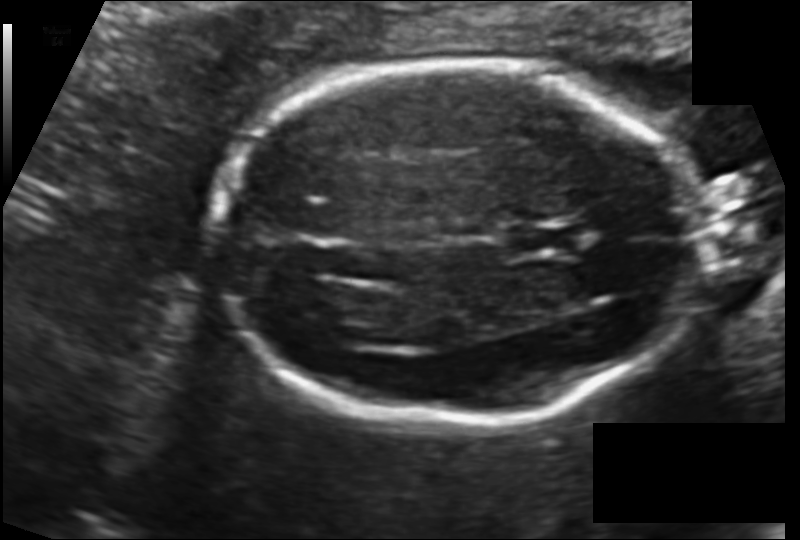
In this fetal head ultrasound, give the bounding box of the lateral ventricle. Image width: 98.3 mm.

[286,278,369,338]